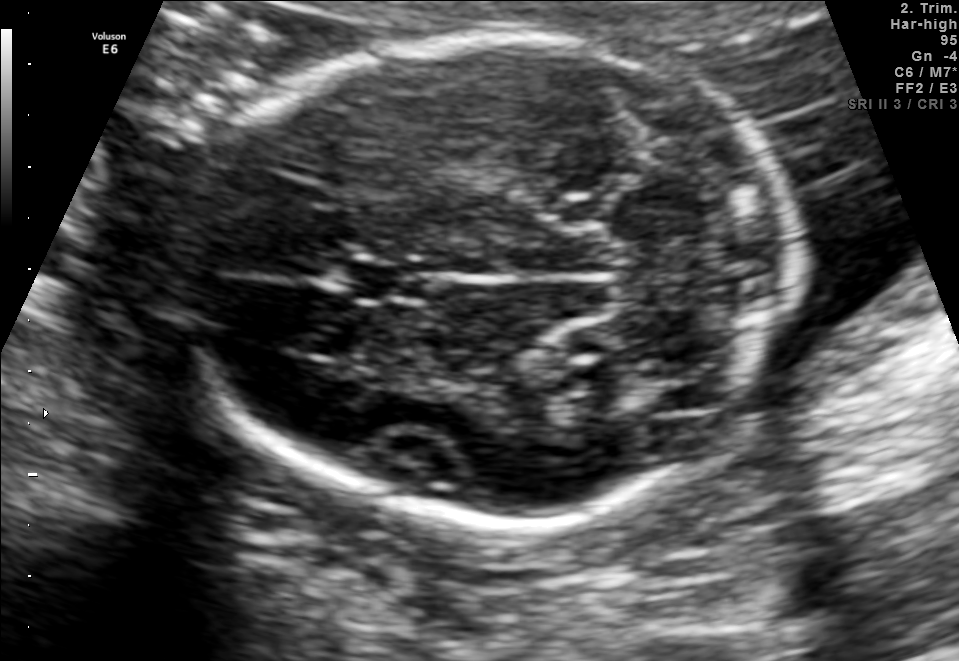
Fetal brain, trans-cerebellum plane. Give [x1,y1,x2,y2] bounding boxes for each visible structure among: fetal head, CSP, LV.

Head: [184,34,799,521]
CSP: [349,259,426,304]